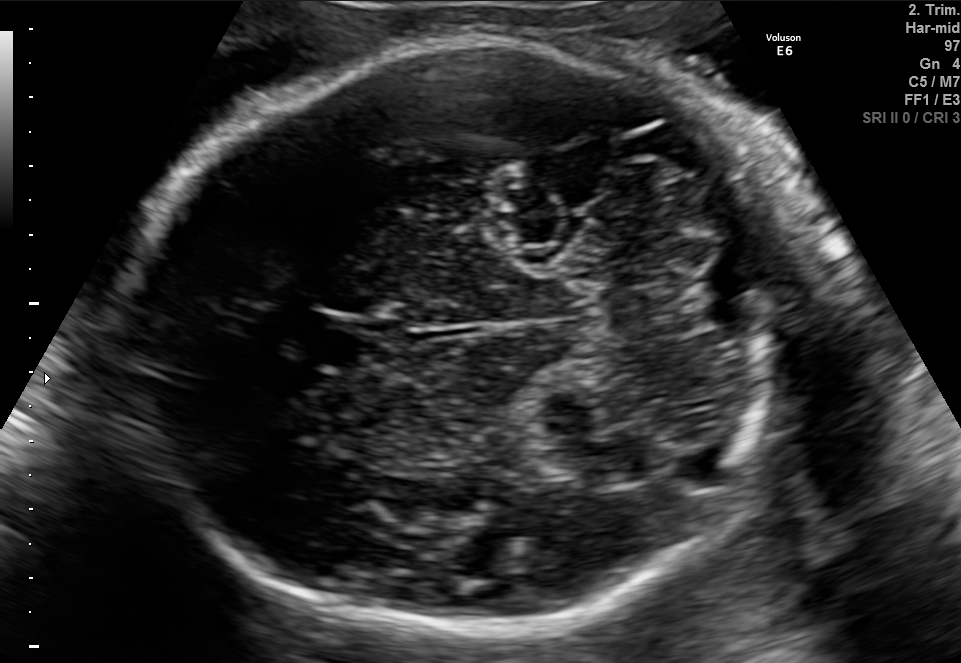
Fetal brain, trans-cerebellum plane. Locate the fetal head.

Head: [135,43,782,636]